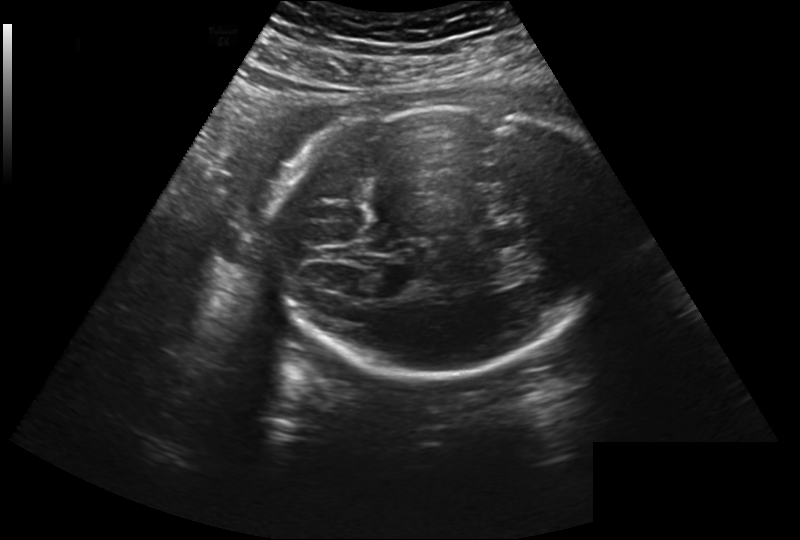
Fetal head ultrasound. Image width: 208.3 mm. Locate the fetal head.

Head: [268,105,622,377]